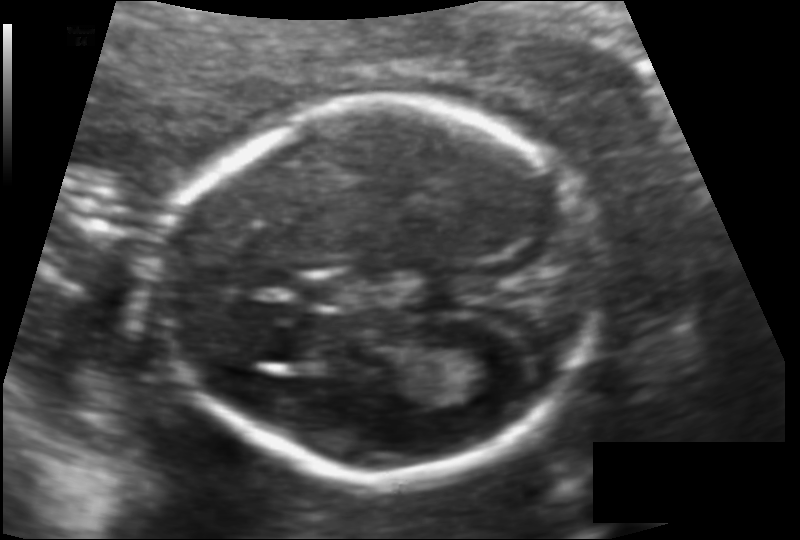
Measure the fetal head circumference shown in this ultrasound image. Image width: 90.5 mm.

Head circumference: 149.1 mm.